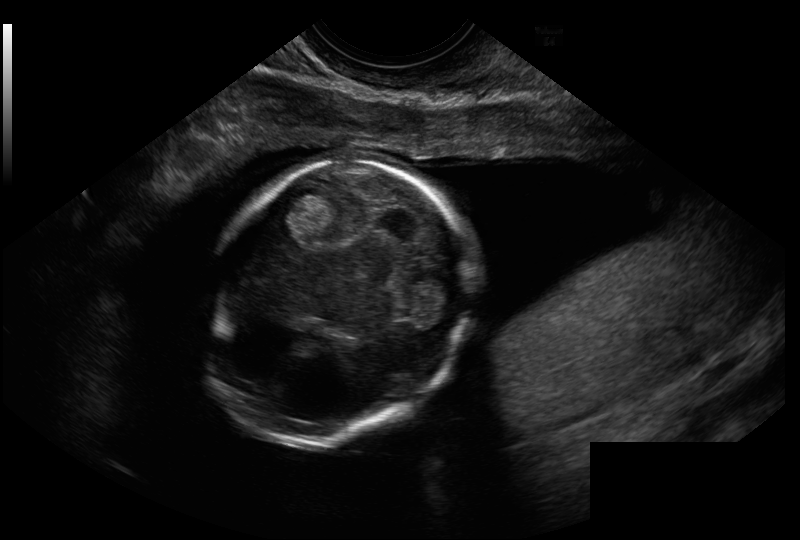
What is the fetal head circumference? Image width is 91.5 mm.

101.2 mm